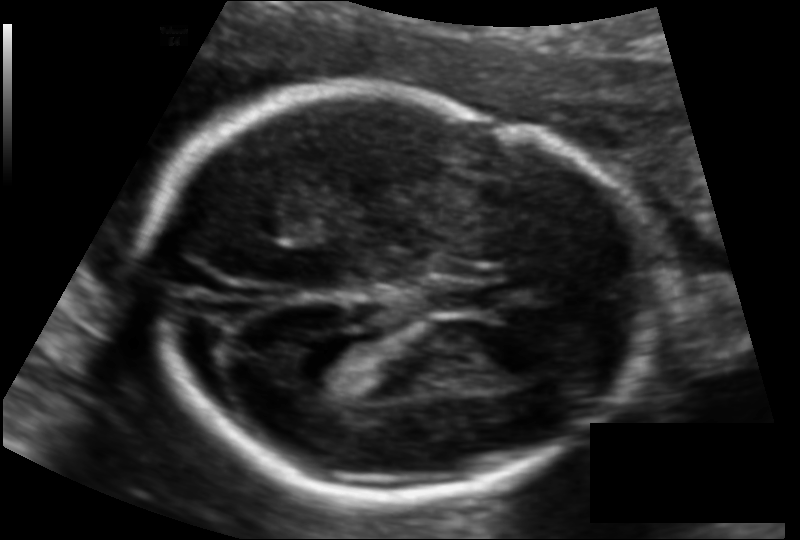
In this fetal head ultrasound, give the bounding box of the lateral ventricle. Image width: 93.9 mm.

[284,325,372,396]